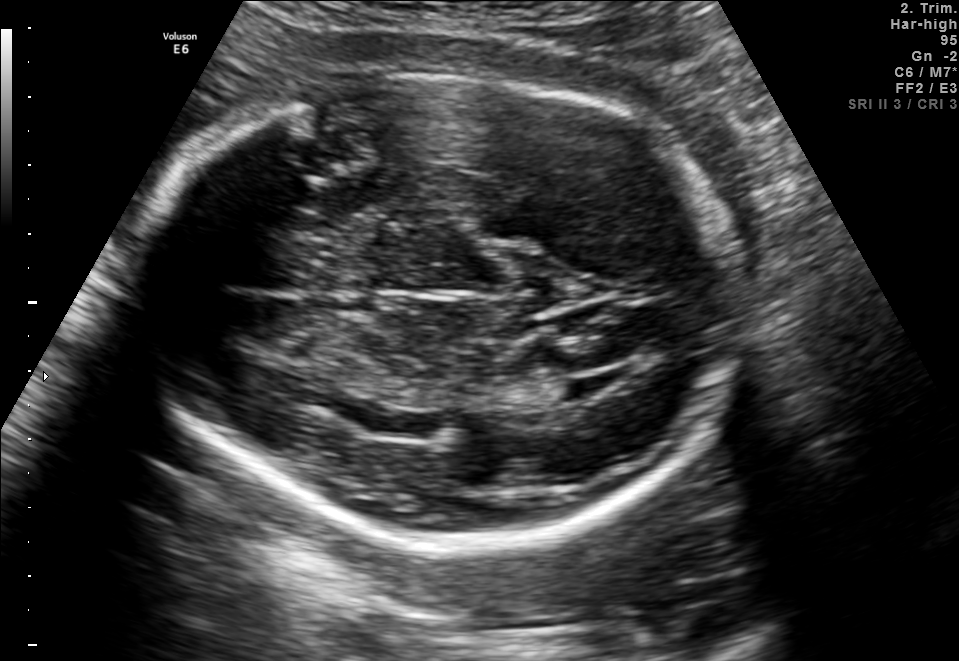
Fetal brain, trans-thalamic plane. Locate the lateral ventricle.

Lateral ventricle: [533,375,592,407]